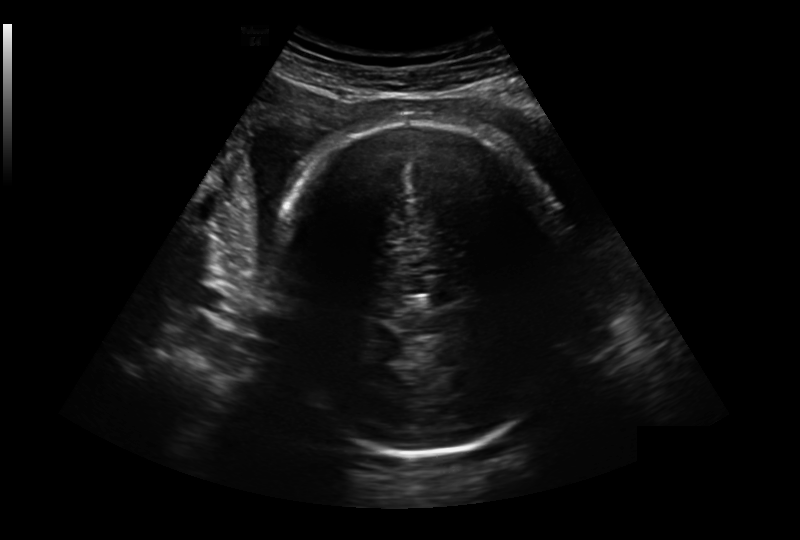
Measure the fetal head circumference shown in this ultrasound image. Image width: 225.0 mm.

Head circumference: 284.0 mm.